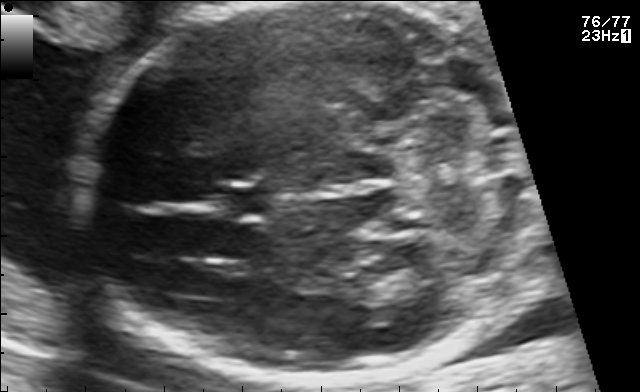
Classify this ultrasound image as one of these — fetal abdomen, fetal brain, fetal femur, fetal thorax, maternal cervix, or other. If it's fetal brain and one of the three standard brain planes (trans-thalamic, trans-cerebellum, trans-ventricular), name which.

Fetal brain (trans-cerebellum plane)